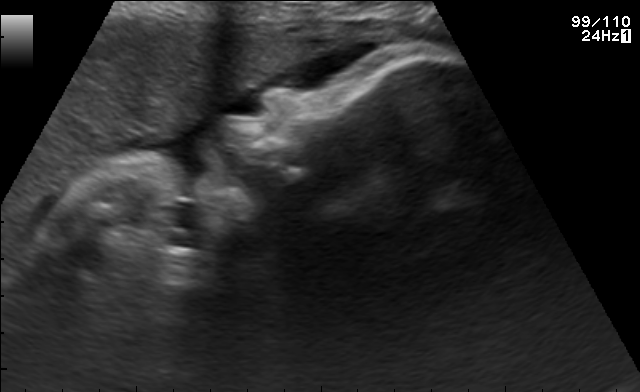
Identify the standard plane in this ultrasound image: fetal abdomen, fetal brain, fetal femur, fetal thorax, maternal cervix, or other. If it's fetal brain and one of the three standard brain planes (trans-thalamic, trans-cerebellum, trans-ventricular), name which.

Other